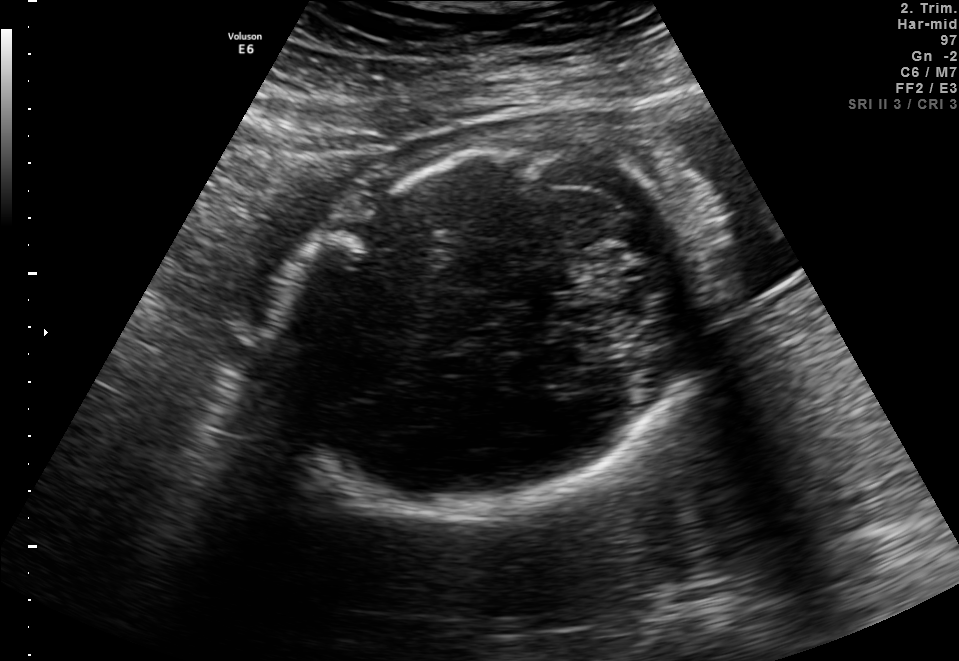
In this fetal brain, trans-cerebellum plane, give bounding boxes for the head outline, cavum septum pellucidum (CSP), and lateral ventricle (LV), where visible.

Head: [275,146,702,513]